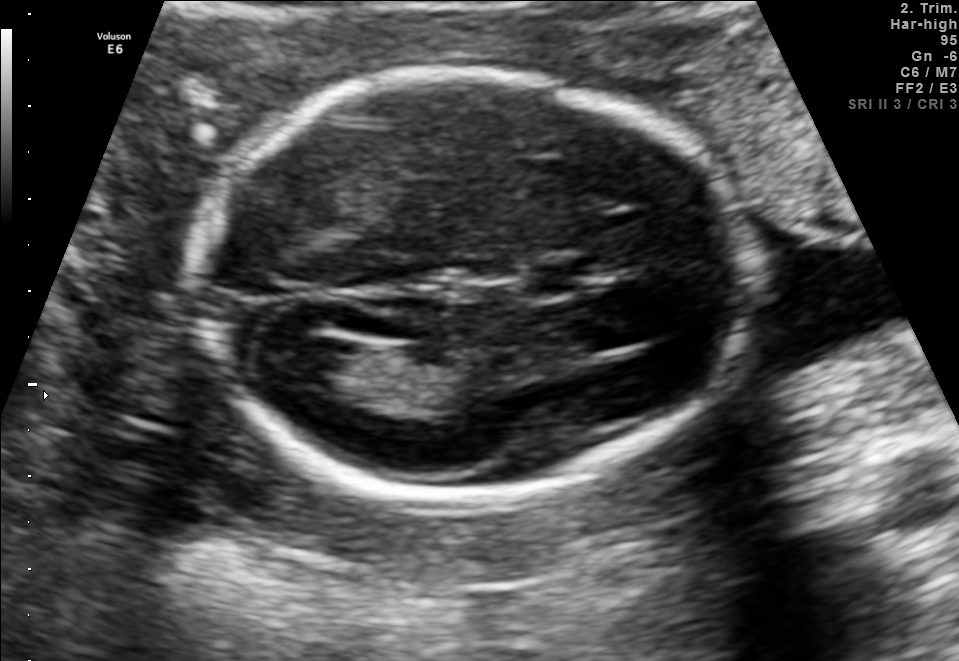
In this fetal brain, trans-ventricular plane, give the bounding box of the lateral ventricle.

[260,328,355,390]